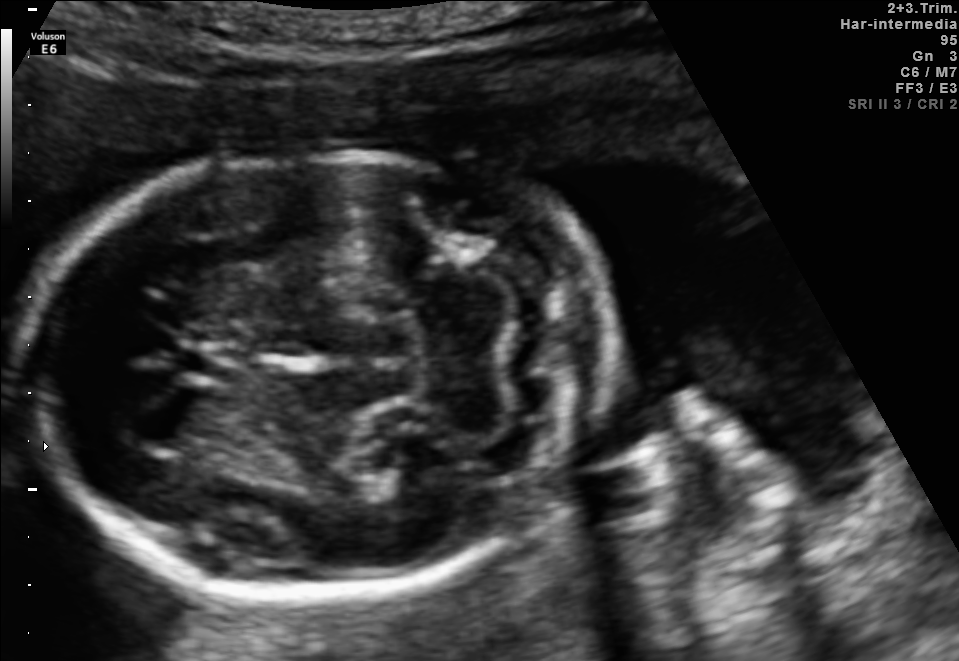
Fetal brain, trans-cerebellum plane. Locate the fetal head and, if visible, the cavum septum pellucidum (CSP) and lateral ventricle (LV). Give bounding boxes as [x1,y1,x2,y2].

Head: [22,153,613,594]
CSP: [177,342,243,385]